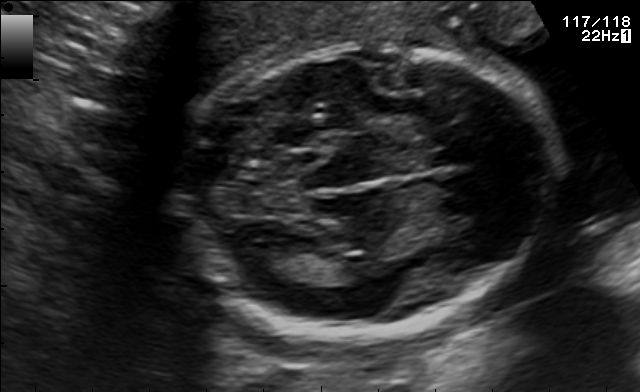
Fetal brain, trans-thalamic plane. Where is the fetal head?

Head bounding box: [186,43,552,334]